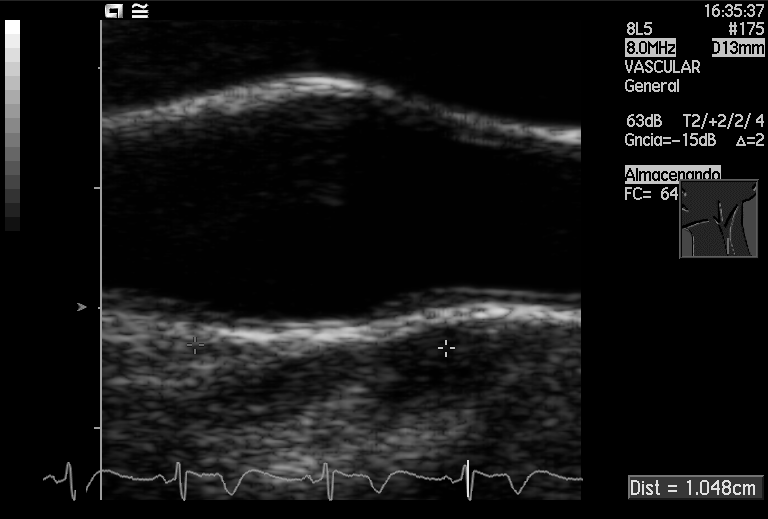
Classify this ultrasound image as one of these — fetal abdomen, fetal brain, fetal femur, fetal thorax, maternal cervix, or other. If it's fetal brain and one of the three standard brain planes (trans-thalamic, trans-cerebellum, trans-ventricular), name which.

Other